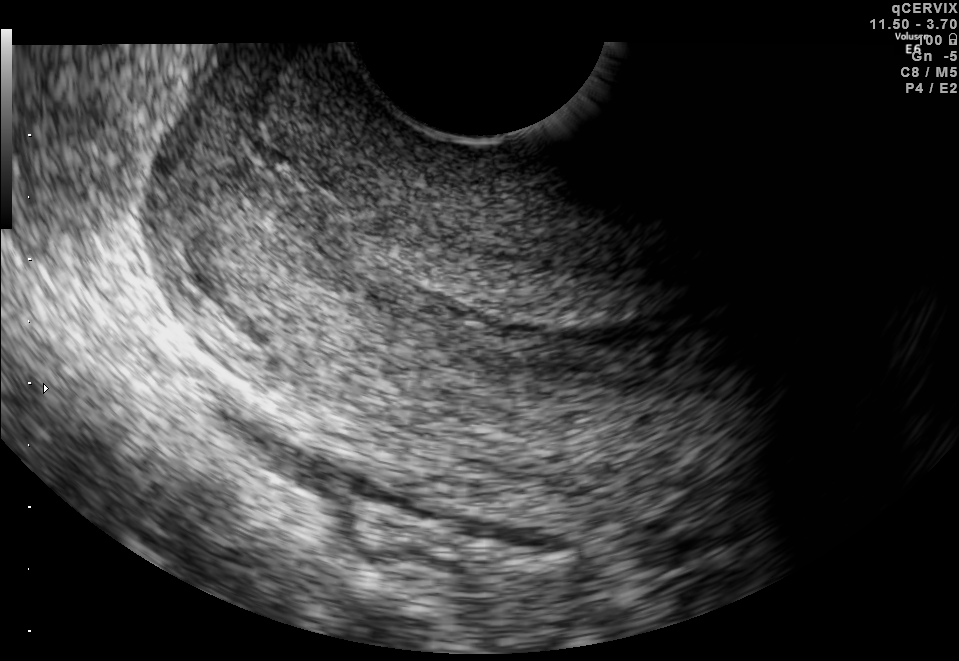
This is a 2D ultrasound frame. Does it show fetal abdomen, fetal brain, fetal femur, fetal thorax, maternal cervix, or other? If it's fetal brain and one of the three standard brain planes (trans-thalamic, trans-cerebellum, trans-ventricular), name which.

Maternal cervix